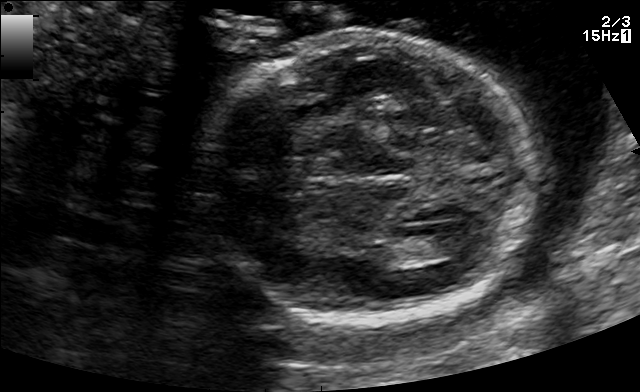
Classify this ultrasound image as one of these — fetal abdomen, fetal brain, fetal femur, fetal thorax, maternal cervix, or other. If it's fetal brain and one of the three standard brain planes (trans-thalamic, trans-cerebellum, trans-ventricular), name which.

Fetal brain (trans-ventricular plane)